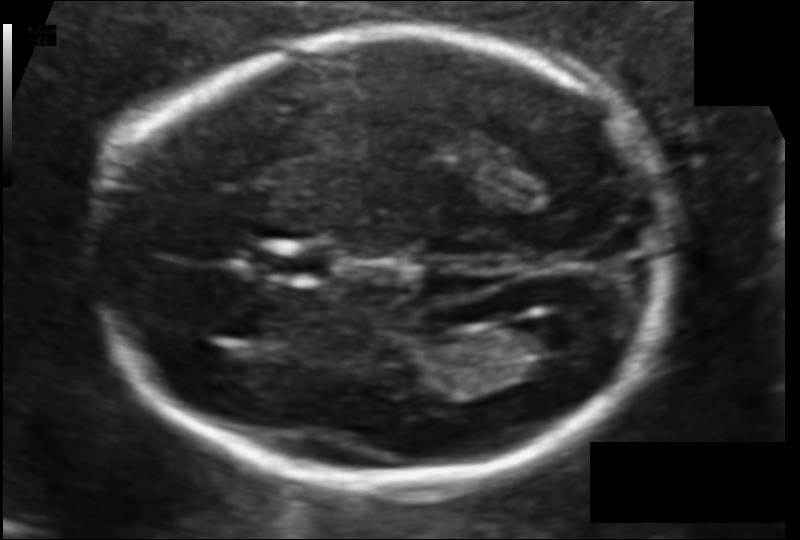
What is the fetal head circumference? Image width is 85.0 mm.

176.7 mm